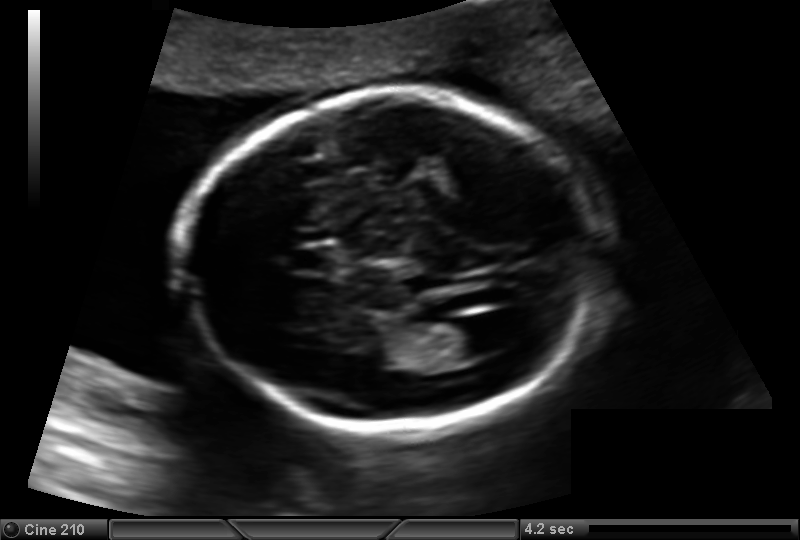
Fetal head ultrasound. Image width: 109.7 mm. Where is the cavum septum pellucidum?

CSP bounding box: [292,246,334,273]